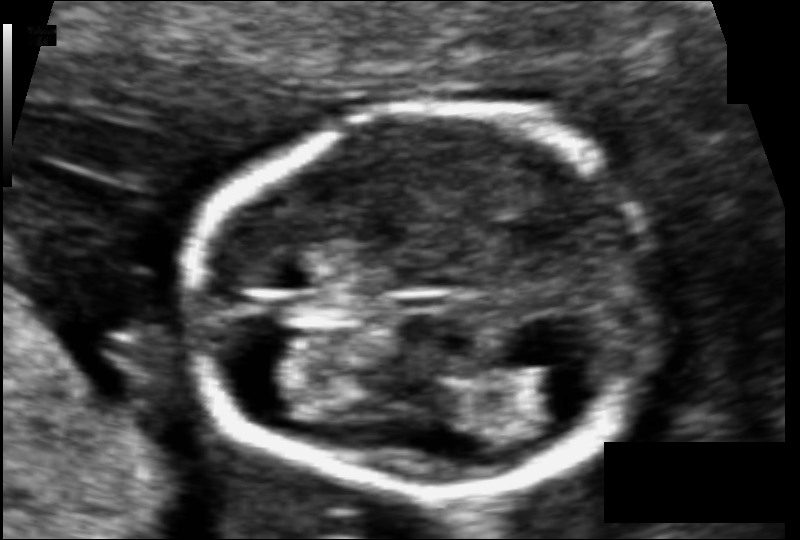
Estimate the fetal head circumference from this 2D ultrasound. Image width: 52.4 mm.

Head circumference: 90.3 mm.